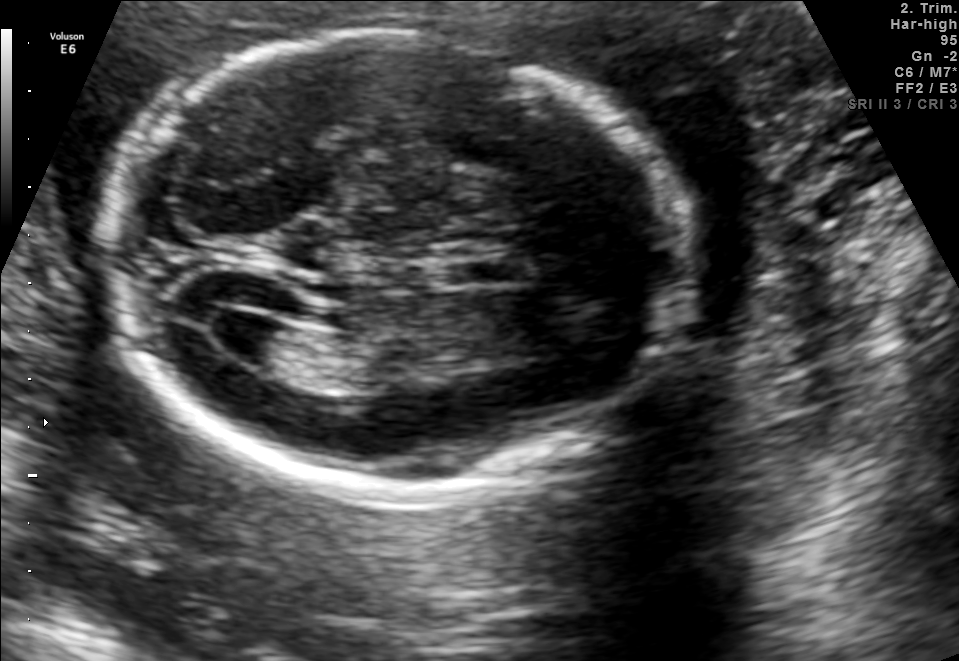
This is a 2D ultrasound frame. Does it show fetal abdomen, fetal brain, fetal femur, fetal thorax, maternal cervix, or other? If it's fetal brain and one of the three standard brain planes (trans-thalamic, trans-cerebellum, trans-ventricular), name which.

Fetal brain (trans-ventricular plane)